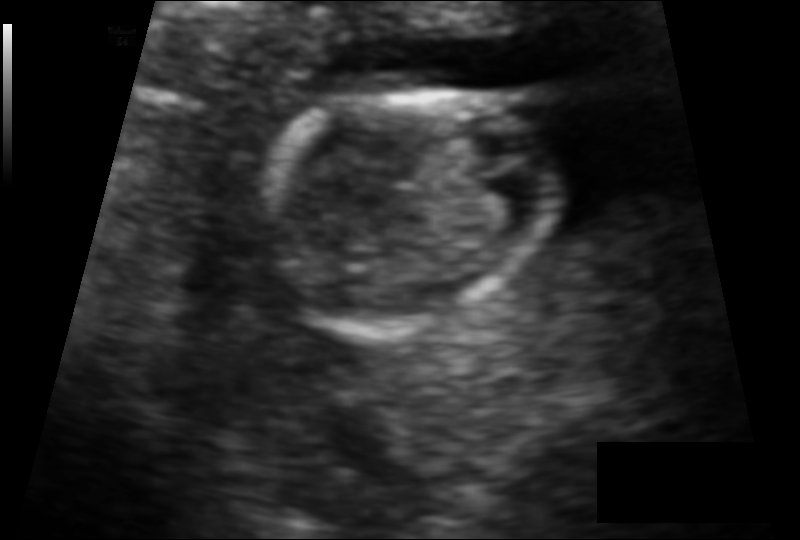
Fetal head ultrasound. Image width: 73.2 mm. Locate the fetal head and, if visible, the cavum septum pellucidum (CSP) and lateral ventricle (LV). Give bounding boxes as [x1,y1,x2,y2].

Head: [254,91,559,325]